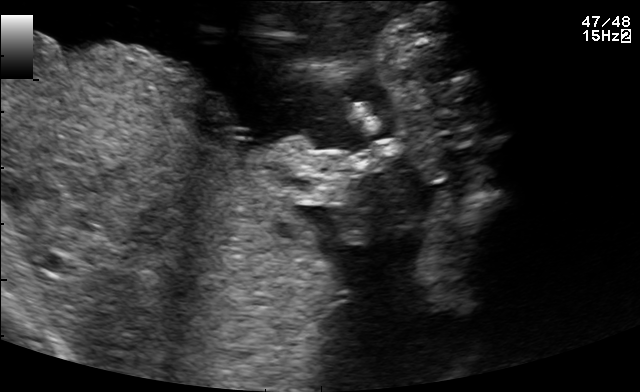
Classify this ultrasound image as one of these — fetal abdomen, fetal brain, fetal femur, fetal thorax, maternal cervix, or other. If it's fetal brain and one of the three standard brain planes (trans-thalamic, trans-cerebellum, trans-ventricular), name which.

Other